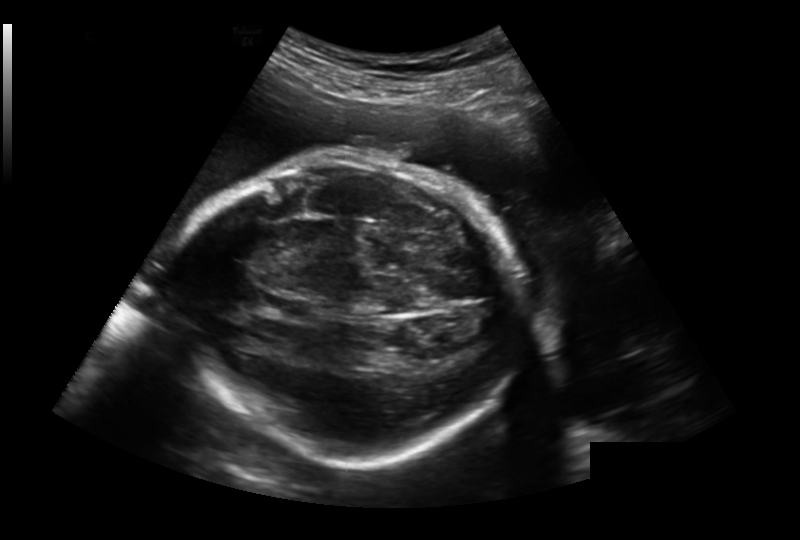
From this fetal ultrasound, estimate the head circumference (image width 206.8 mm).

Head circumference: 274.2 mm.